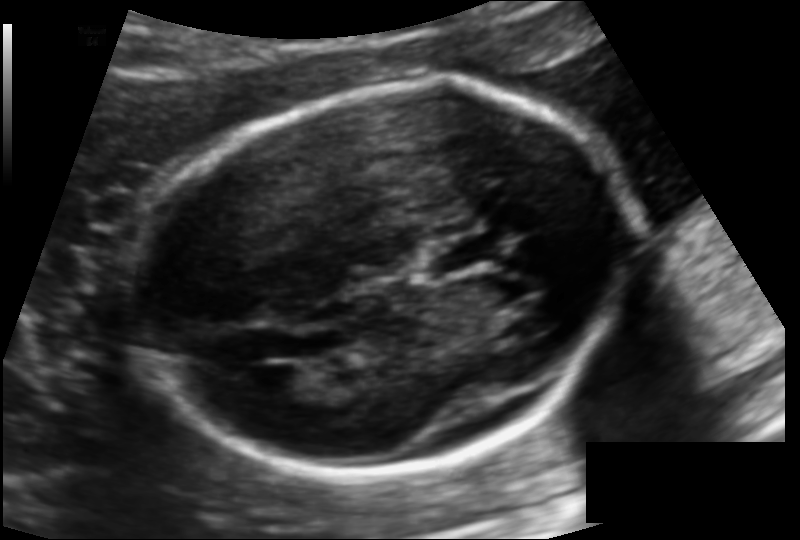
Fetal head ultrasound. Image width: 99.2 mm. Locate the fetal head.

Head: [135,89,631,471]